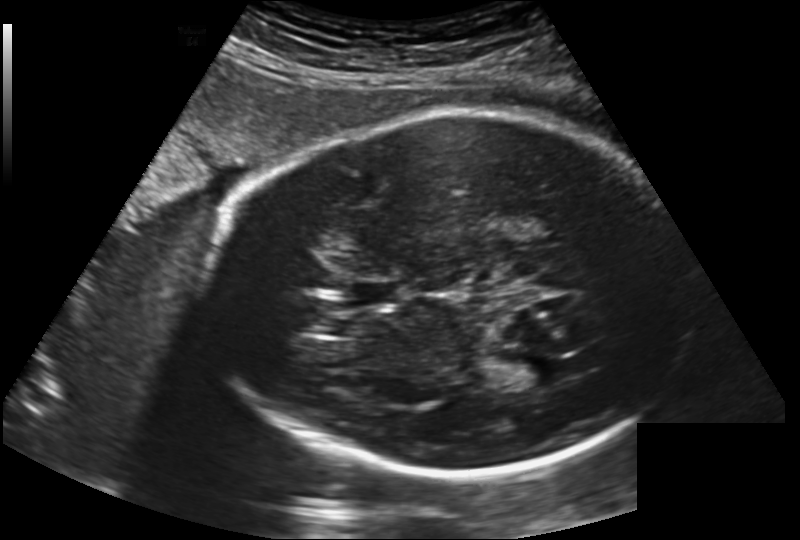
From this fetal ultrasound, estimate the head circumference (image width 161.7 mm).

Head circumference: 277.6 mm.